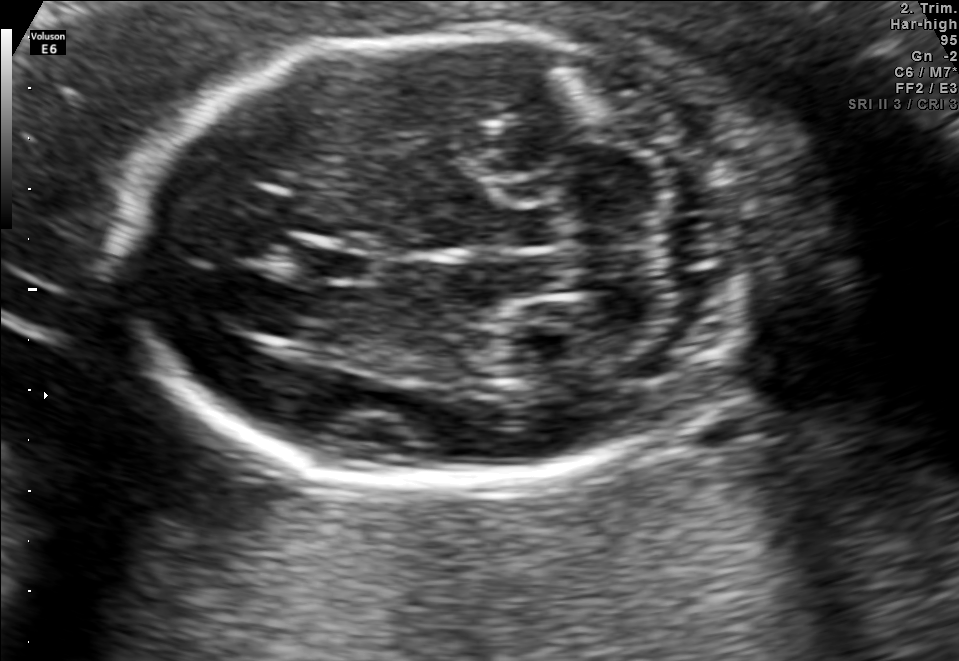
In this fetal brain, trans-cerebellum plane, give the bounding box of the fetal head.

[122,35,747,482]